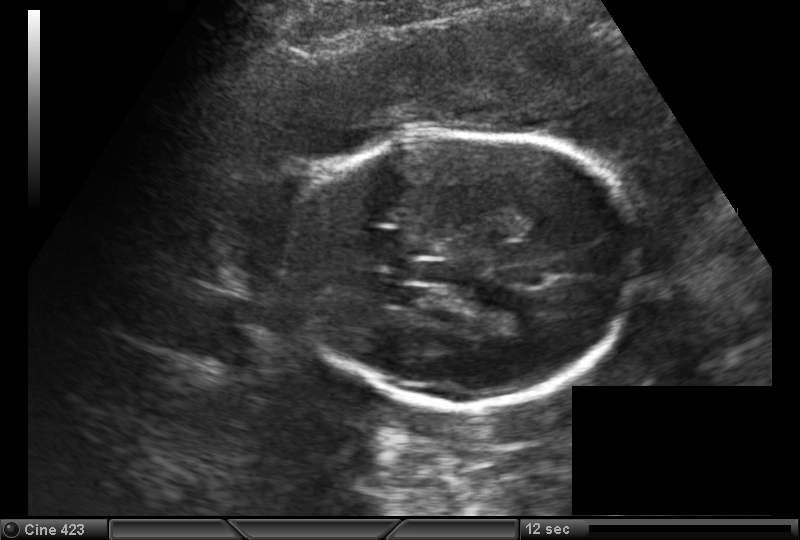
Fetal head ultrasound. Image width: 138.2 mm. Locate the cavum septum pellucidum.

CSP: [402,260,451,282]